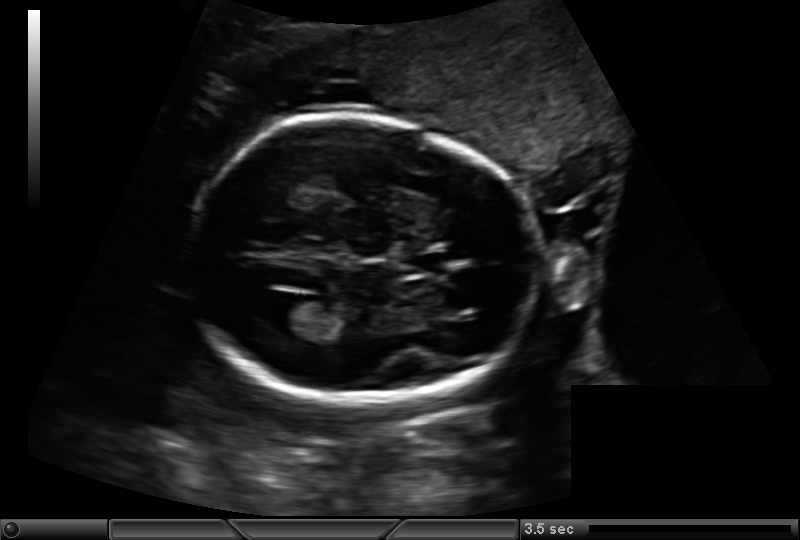
Estimate the fetal head circumference from this 2D ultrasound. Image width: 126.8 mm.

Head circumference: 163.1 mm.